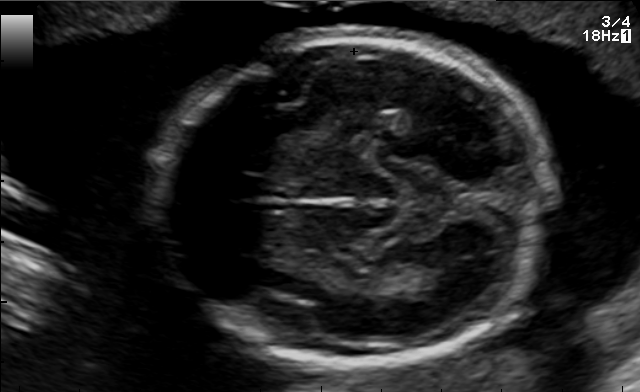
Fetal brain, trans-thalamic plane. Locate the fetal head.

Head: [155,37,545,365]